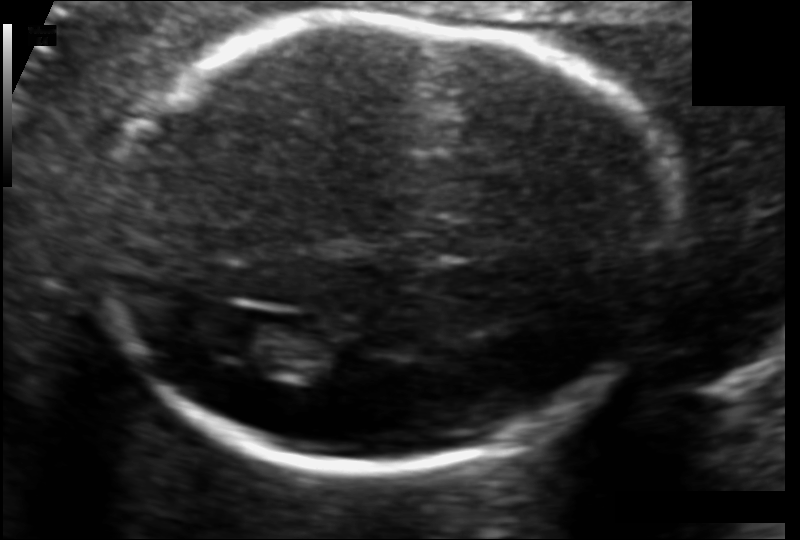
Estimate the fetal head circumference from this 2D ultrasound.

Head circumference: 175.1 mm (image width 84.9 mm).